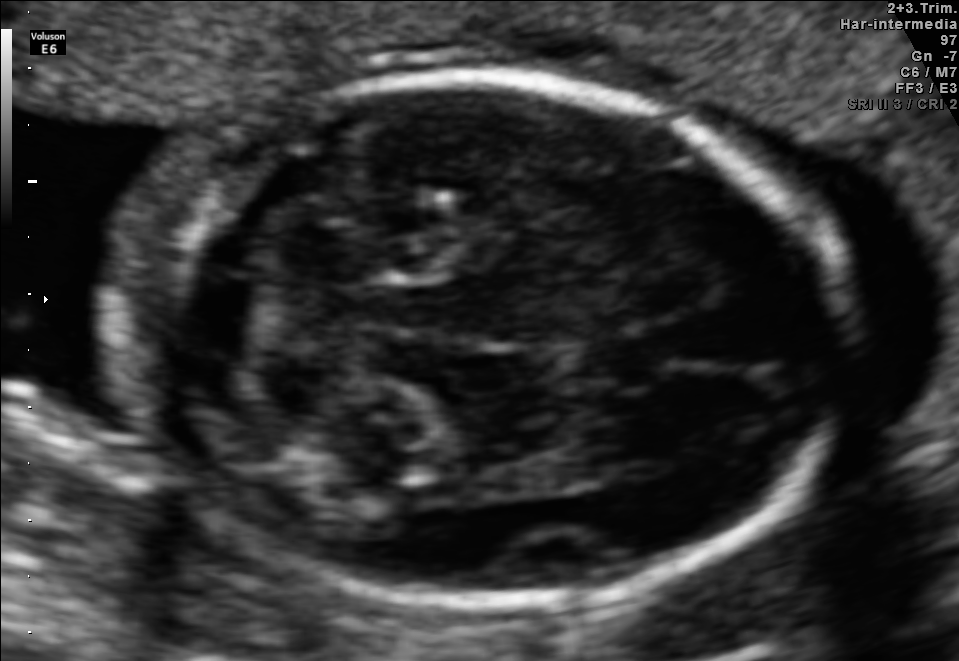
Fetal brain, trans-cerebellum plane. Give [x1,y1,x2,y2] bounding boxes for each visible structure among: fetal head, CSP, LV.

Head: [121,75,838,608]
CSP: [573,326,665,390]